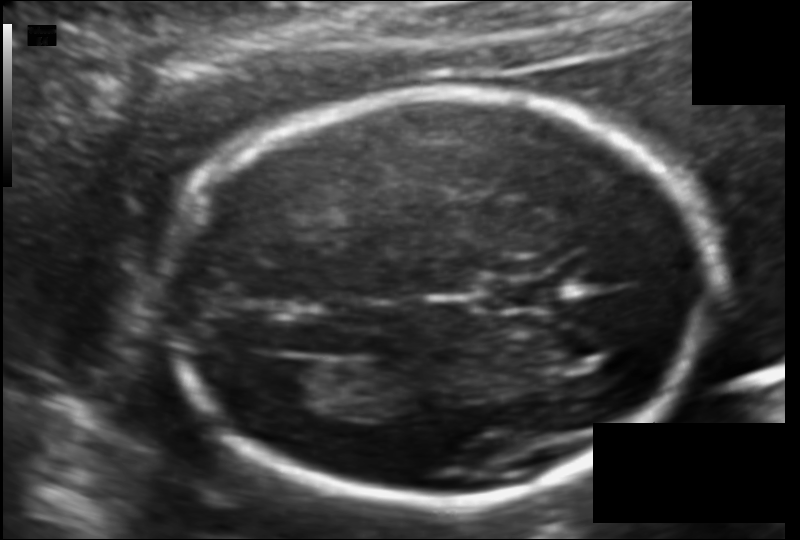
Fetal head ultrasound. Image width: 88.5 mm. Locate the cavum septum pellucidum.

CSP: [482,278,553,310]